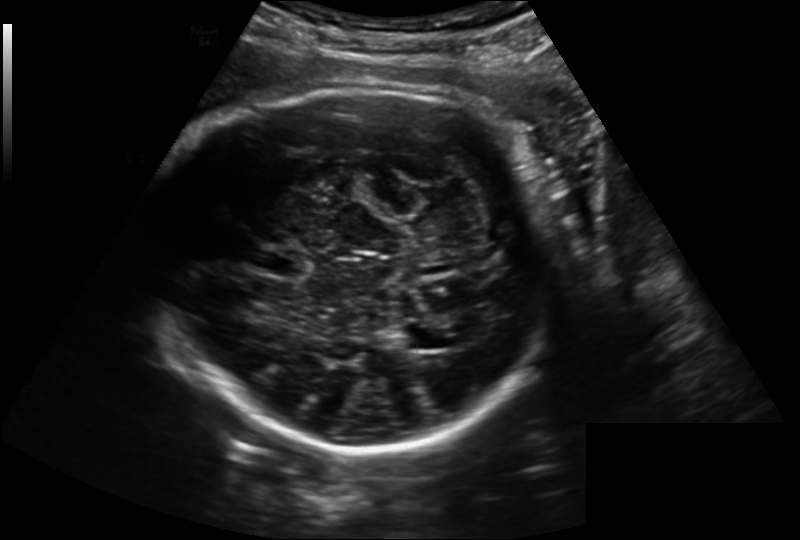
Measure the fetal head circumference shown in this ultrasound image. Image width: 177.2 mm.

Head circumference: 281.3 mm.